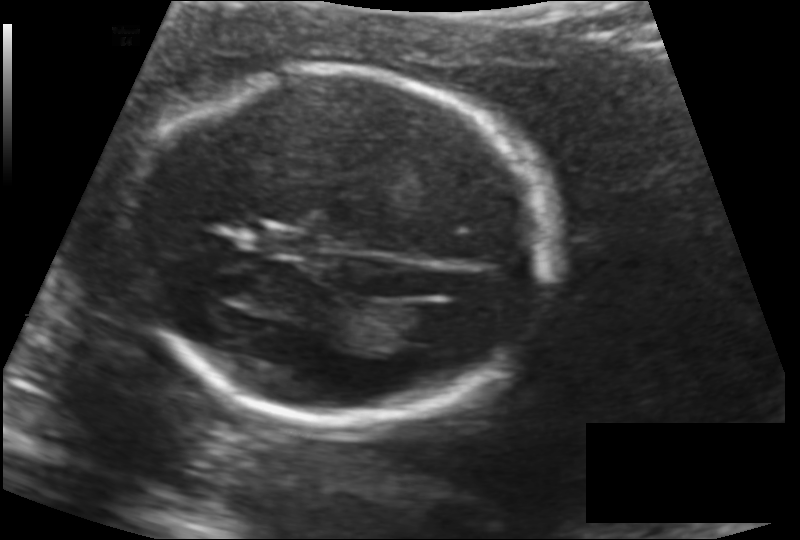
Estimate the fetal head circumference from this 2D ultrasound.

Head circumference: 164.4 mm (image width 105.6 mm).